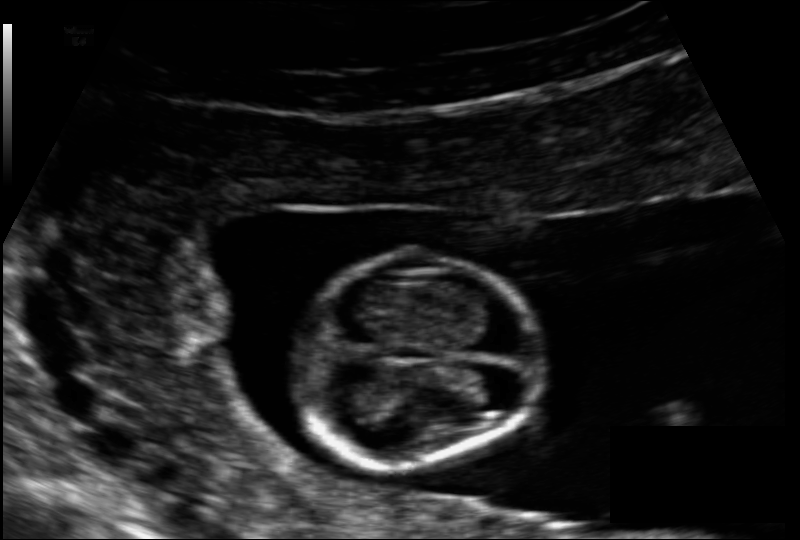
Fetal head ultrasound. Image width: 73.0 mm. Give [x1,y1,x2,y2] bounding boxes for each visible structure among: fetal head, CSP, LV.

Head: [284,251,544,471]